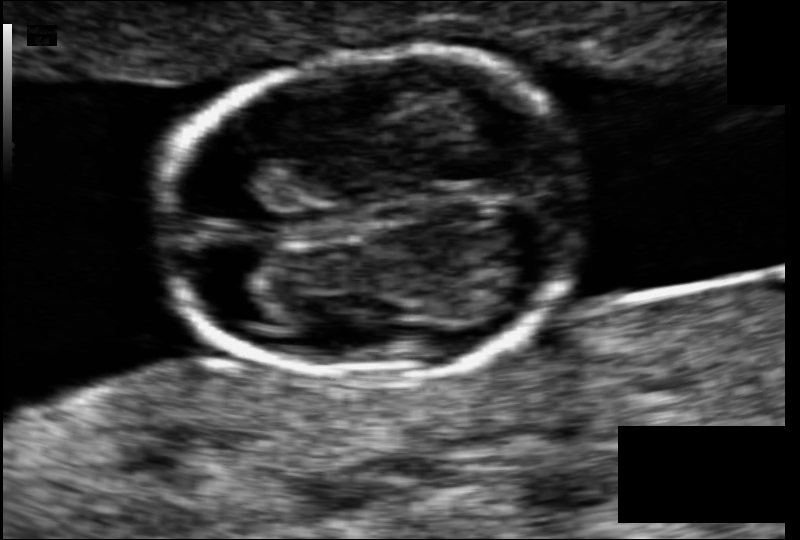
What is the fetal head circumference? Image width is 50.6 mm.

77.2 mm